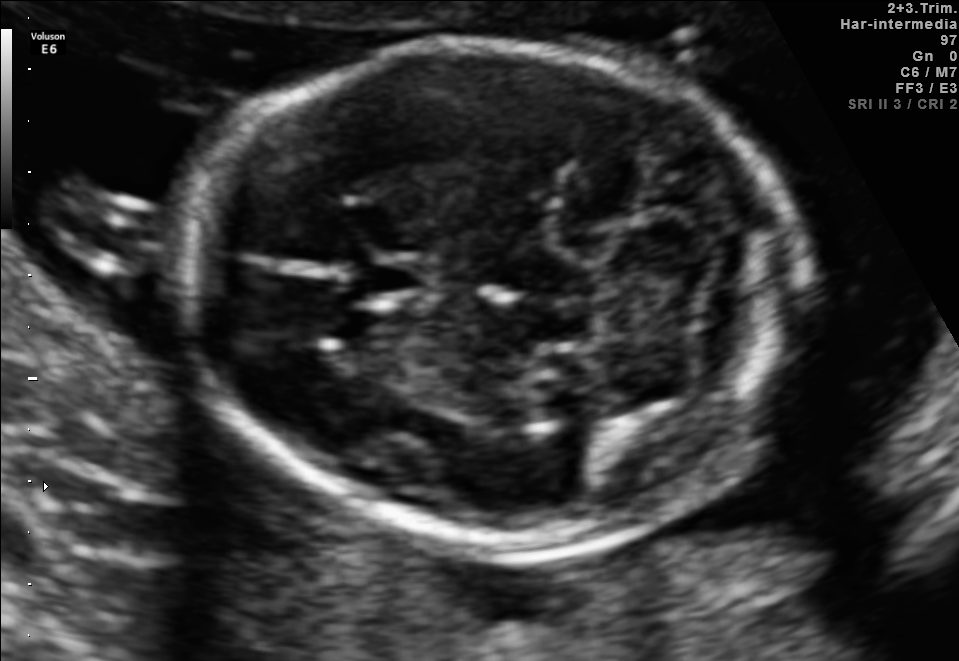
In this fetal brain, trans-cerebellum plane, give the bounding box of the cavum septum pellucidum.

[356,255,437,308]